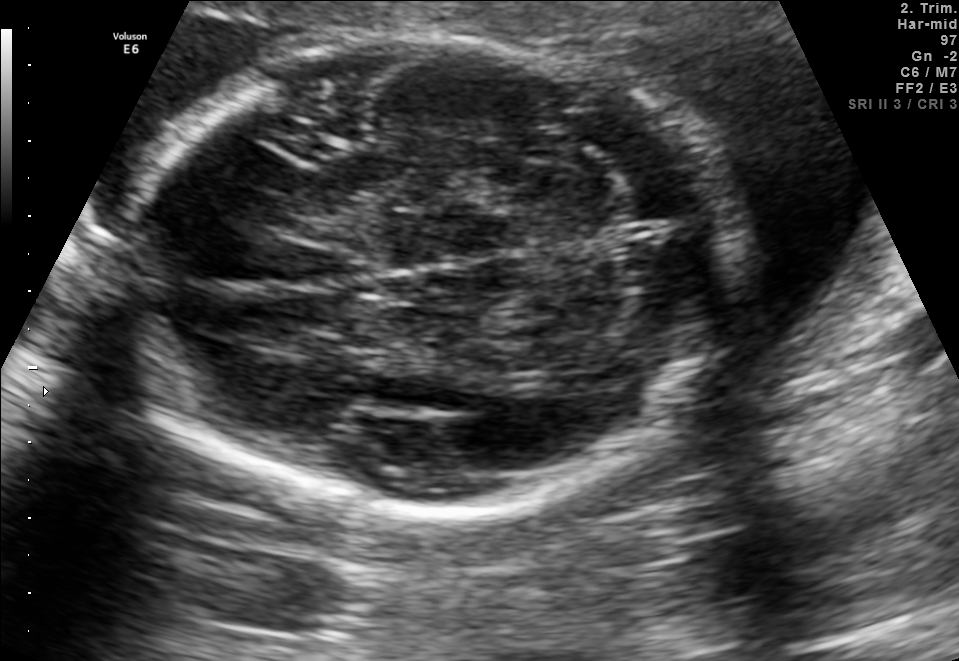
Fetal brain, trans-cerebellum plane. Where is the fetal head?

Head bounding box: [121,37,742,512]